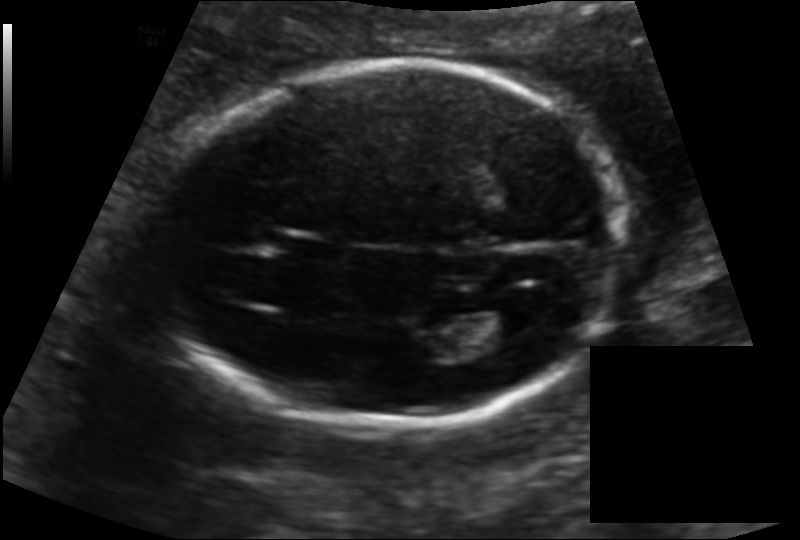
Fetal head ultrasound. Image width: 110.8 mm. Where is the fetal head?

Head bounding box: [163,64,619,426]